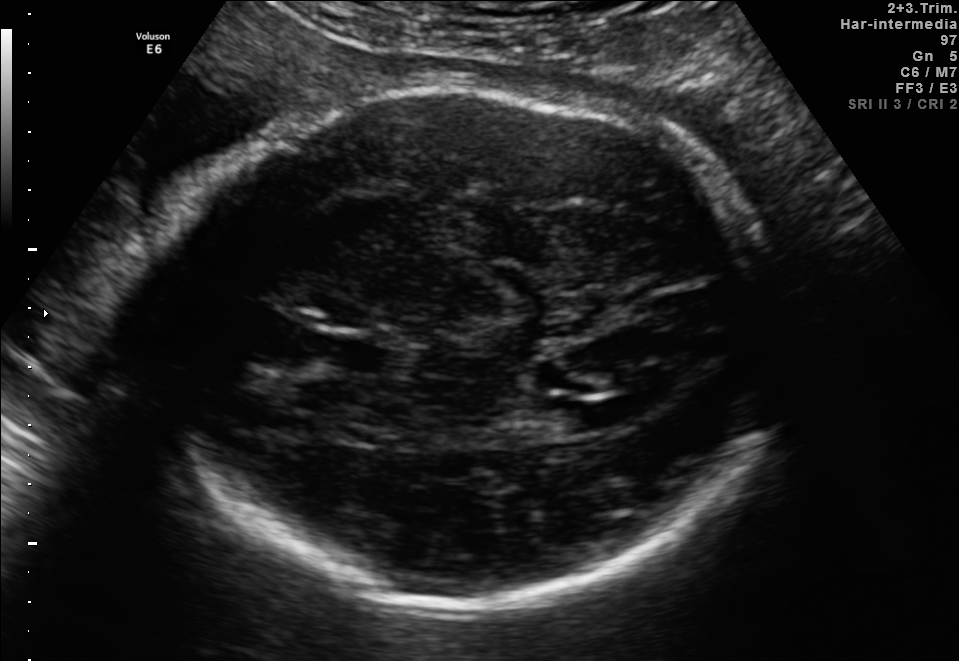
In this fetal brain, trans-ventricular plane, give the bounding box of the lateral ventricle.

[560,396,624,436]